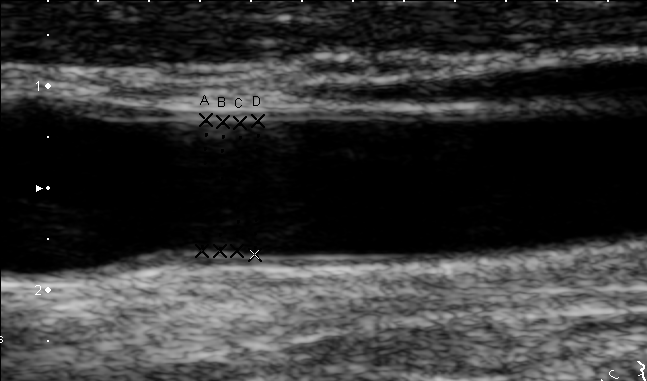
Identify the standard plane in this ultrasound image: fetal abdomen, fetal brain, fetal femur, fetal thorax, maternal cervix, or other. If it's fetal brain and one of the three standard brain planes (trans-thalamic, trans-cerebellum, trans-ventricular), name which.

Other